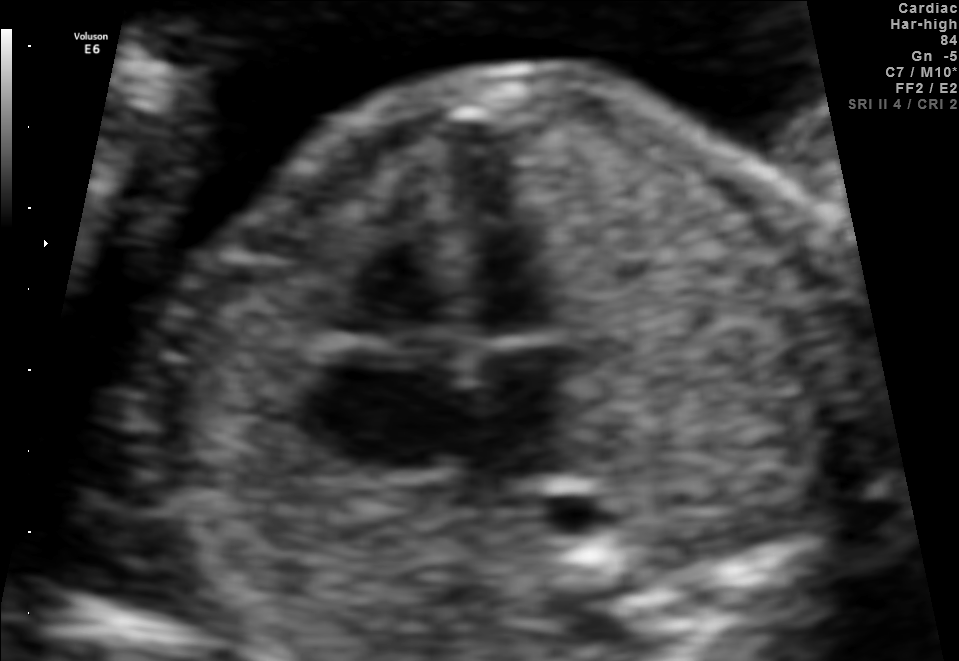
This is a 2D ultrasound frame. Does it show fetal abdomen, fetal brain, fetal femur, fetal thorax, maternal cervix, or other? If it's fetal brain and one of the three standard brain planes (trans-thalamic, trans-cerebellum, trans-ventricular), name which.

Fetal thorax